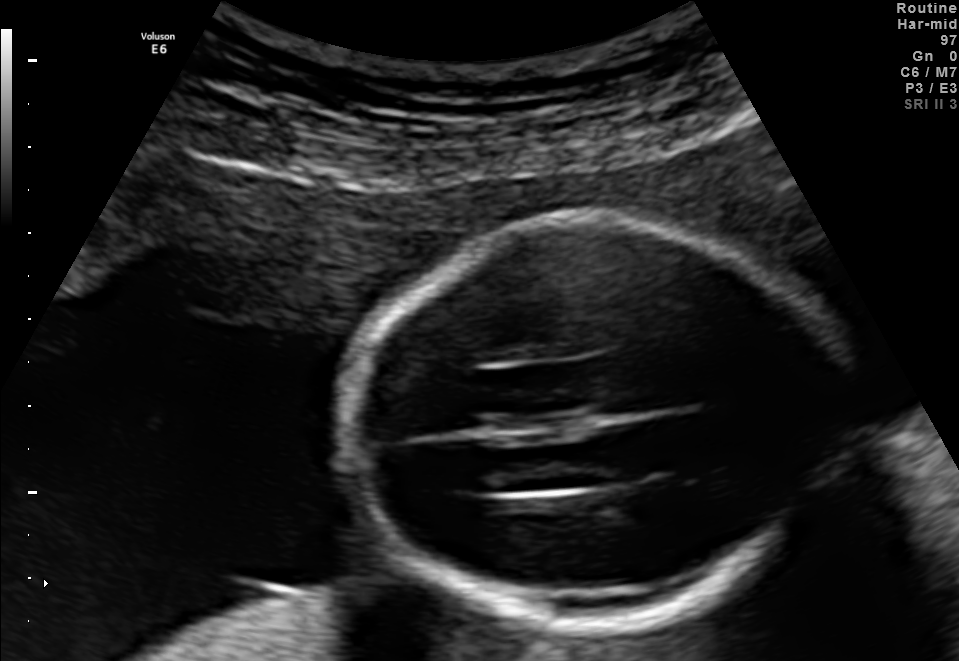
This is a 2D ultrasound frame. Does it show fetal abdomen, fetal brain, fetal femur, fetal thorax, maternal cervix, or other? If it's fetal brain and one of the three standard brain planes (trans-thalamic, trans-cerebellum, trans-ventricular), name which.

Fetal brain (trans-thalamic plane)